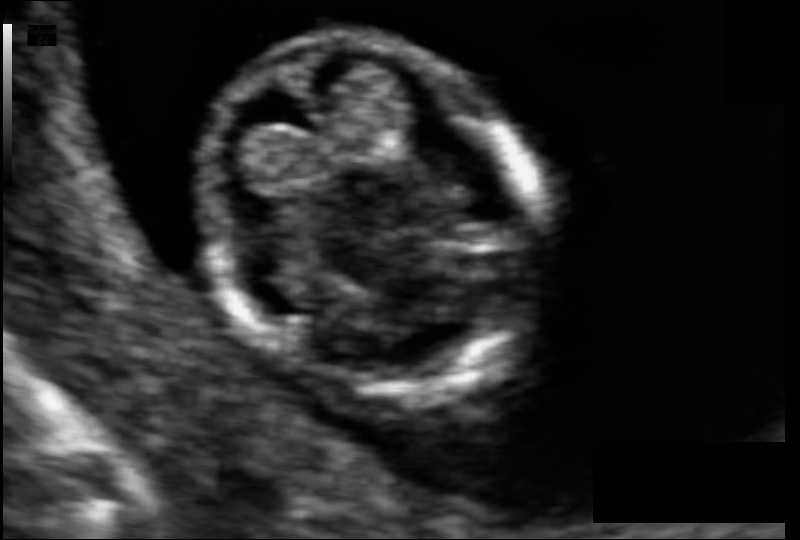
In this fetal head ultrasound, give bounding boxes for the head outline, cavum septum pellucidum (CSP), and lateral ventricle (LV), where visible. Image width: 50.8 mm.

Head: [206,35,537,402]